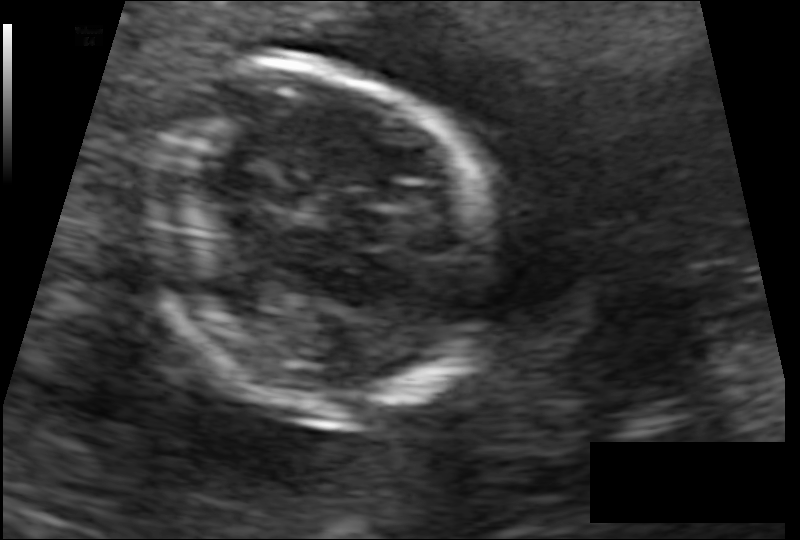
Fetal head ultrasound. Image width: 73.2 mm. Where is the fetal head?

Head bounding box: [135,59,486,413]